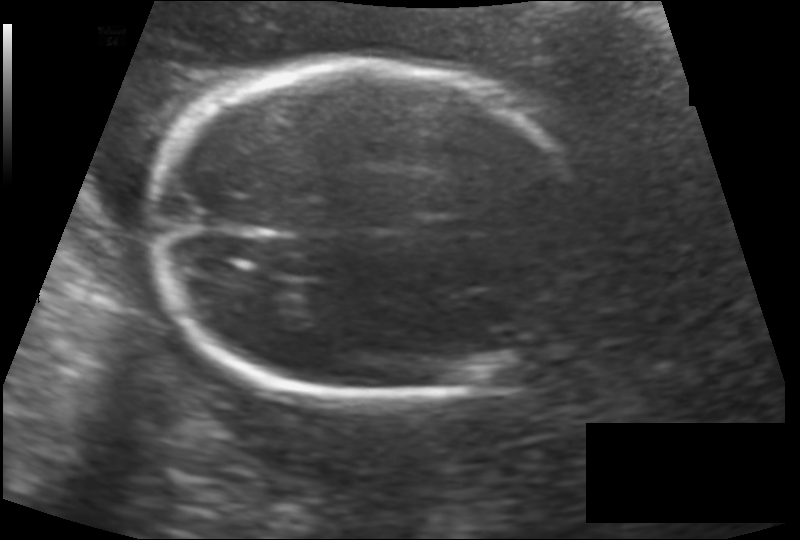
In this fetal head ultrasound, give bounding boxes for the head outline, cavum septum pellucidum (CSP), and lateral ventricle (LV), where visible. Image width: 117.4 mm.

Head: [150,63,586,400]